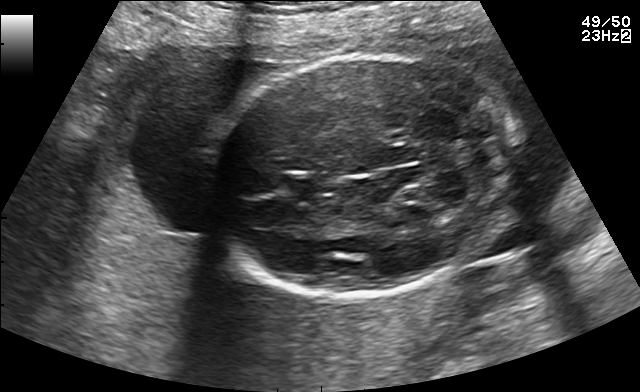
This is a 2D ultrasound frame. Does it show fetal abdomen, fetal brain, fetal femur, fetal thorax, maternal cervix, or other? If it's fetal brain and one of the three standard brain planes (trans-thalamic, trans-cerebellum, trans-ventricular), name which.

Fetal brain (trans-cerebellum plane)